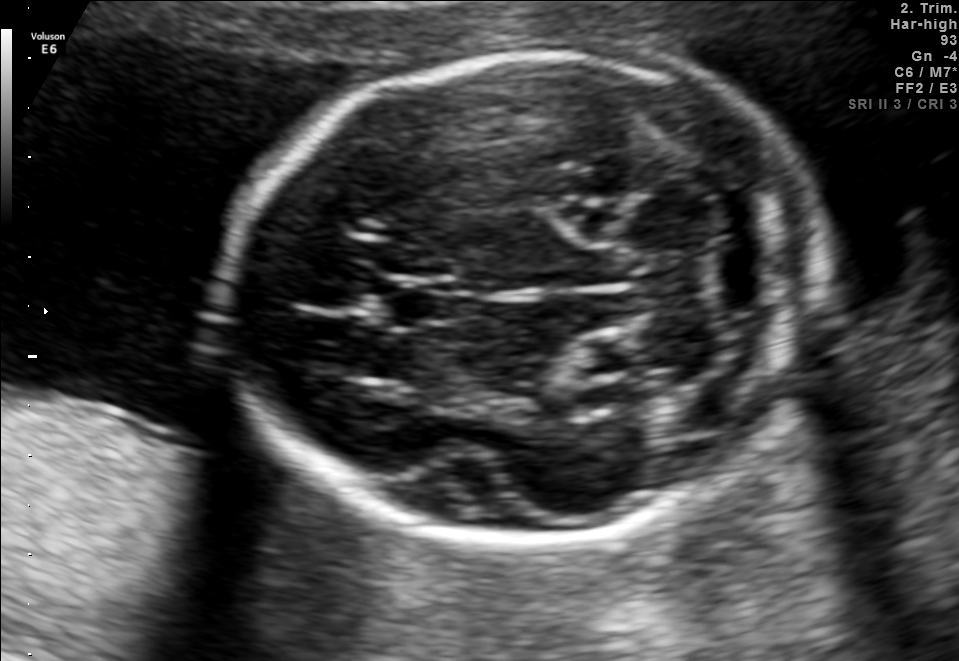
Fetal brain, trans-cerebellum plane. Locate the cavum septum pellucidum.

CSP: [380,277,460,330]